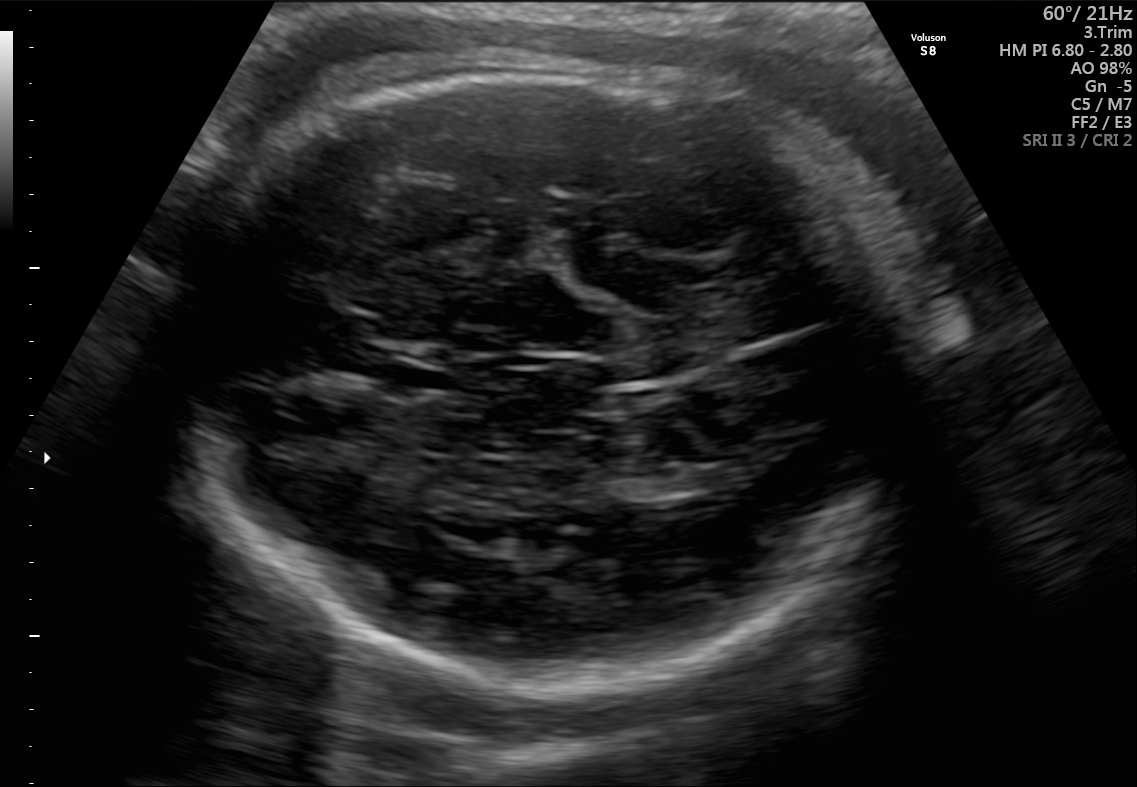
Fetal brain, trans-thalamic plane. Where is the lateral ventricle?

Lateral ventricle bounding box: [687,456,753,493]